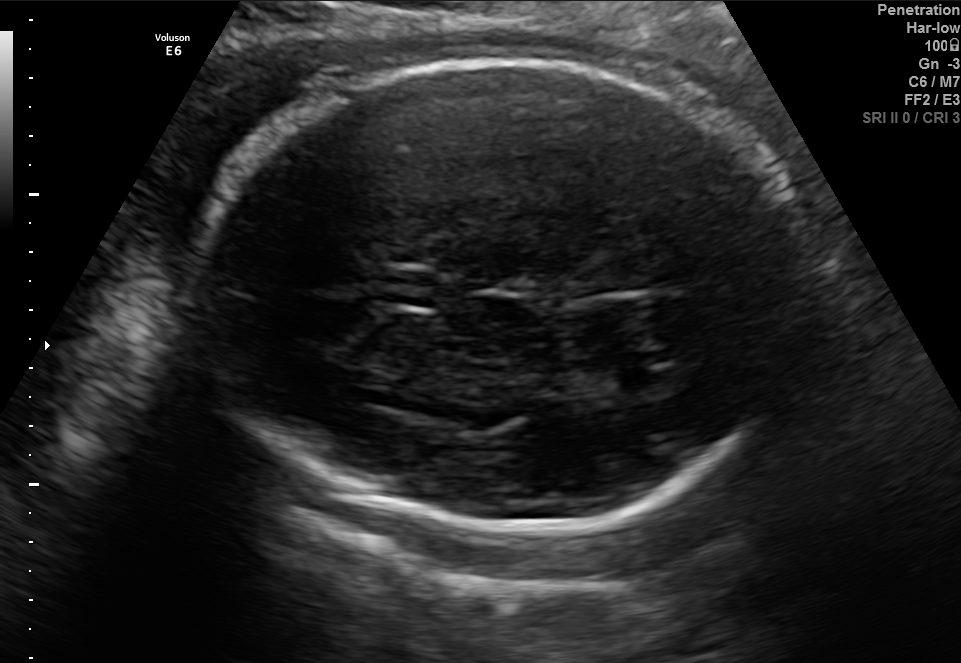
Which standard ultrasound plane is shown: fetal abdomen, fetal brain, fetal femur, fetal thorax, maternal cervix, or other? If it's fetal brain and one of the three standard brain planes (trans-thalamic, trans-cerebellum, trans-ventricular), name which.

Fetal brain (trans-thalamic plane)